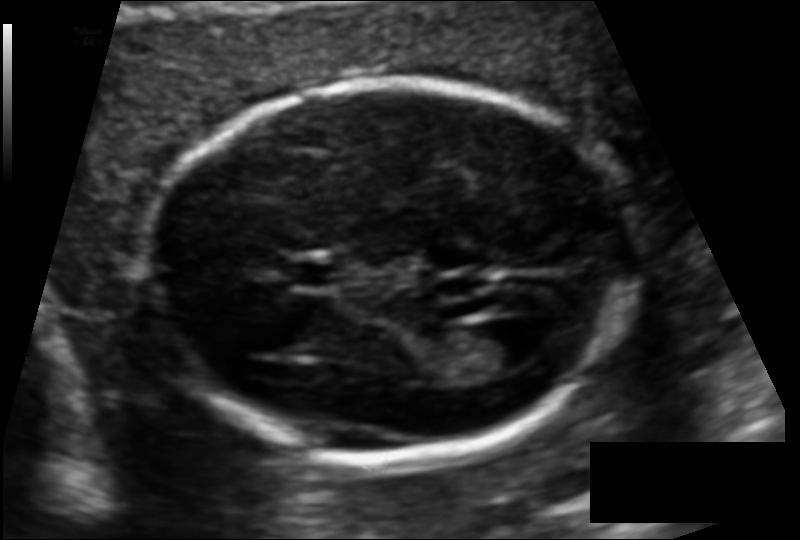
What is the fetal head circumference? Image width is 88.0 mm.

155.3 mm